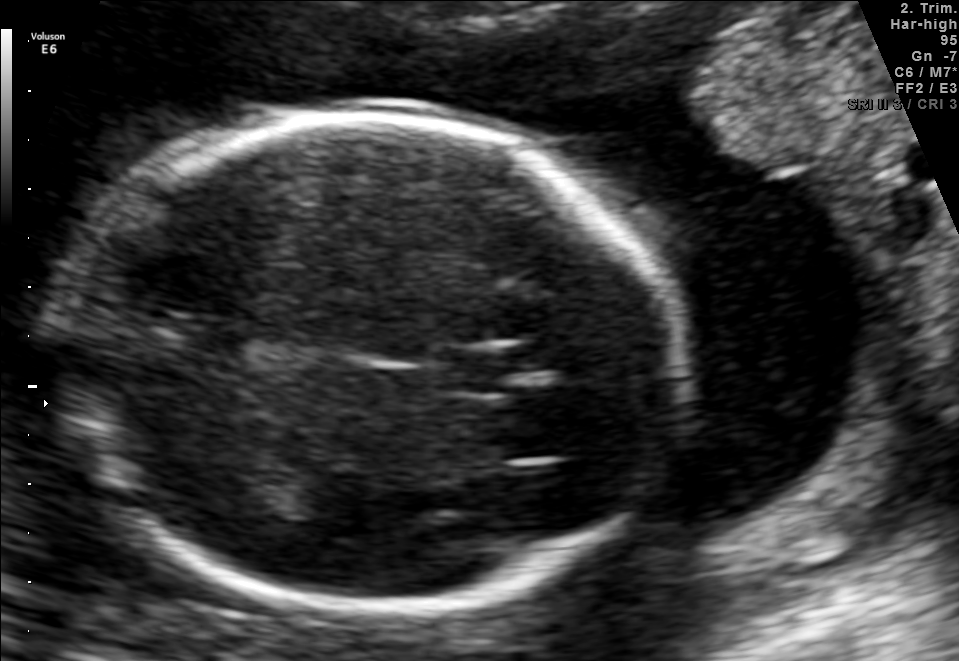
Fetal brain, trans-thalamic plane. Locate the fetal head and, if visible, the cavum septum pellucidum (CSP) and lateral ventricle (LV). Give bounding boxes as [x1,y1,x2,y2].

Head: [63,119,684,612]
CSP: [439,349,516,394]